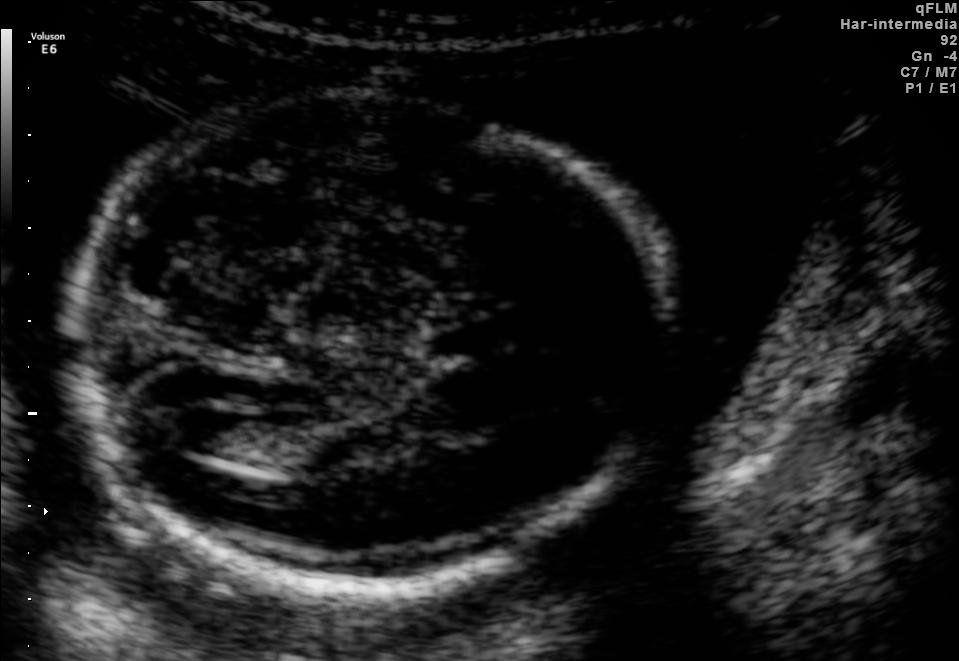
In this fetal brain, trans-ventricular plane, give the bounding box of the fetal head.

[51,87,688,598]